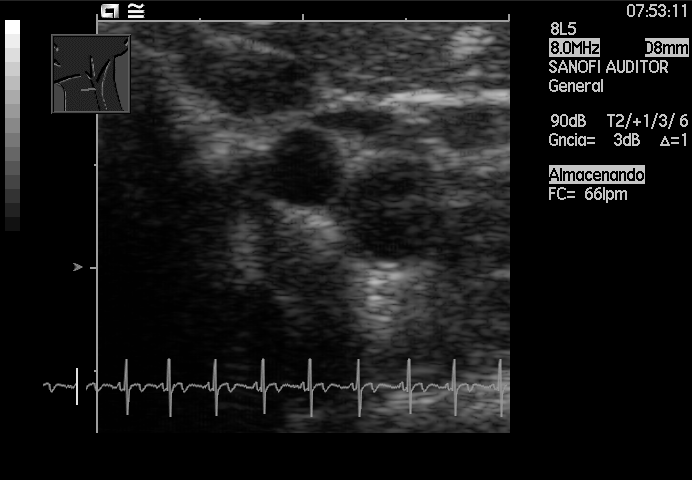
Classify this ultrasound image as one of these — fetal abdomen, fetal brain, fetal femur, fetal thorax, maternal cervix, or other. If it's fetal brain and one of the three standard brain planes (trans-thalamic, trans-cerebellum, trans-ventricular), name which.

Other